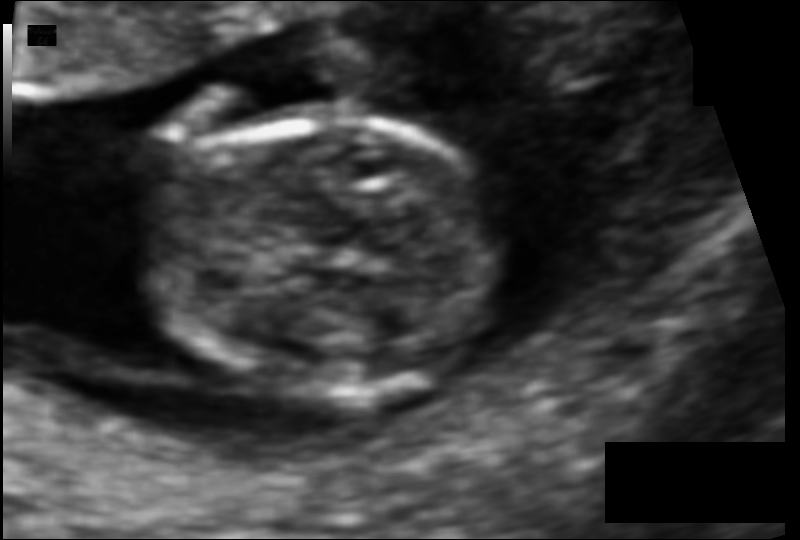
Measure the fetal head circumference shown in this ultrasound image. Image width: 58.2 mm.

Head circumference: 73.8 mm.